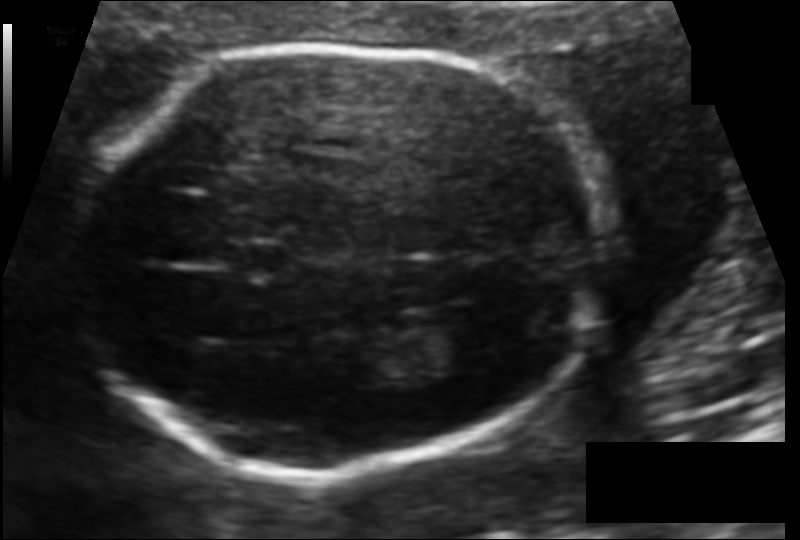
From this fetal ultrasound, estimate the head circumference (image width 86.3 mm).

Head circumference: 168.5 mm.